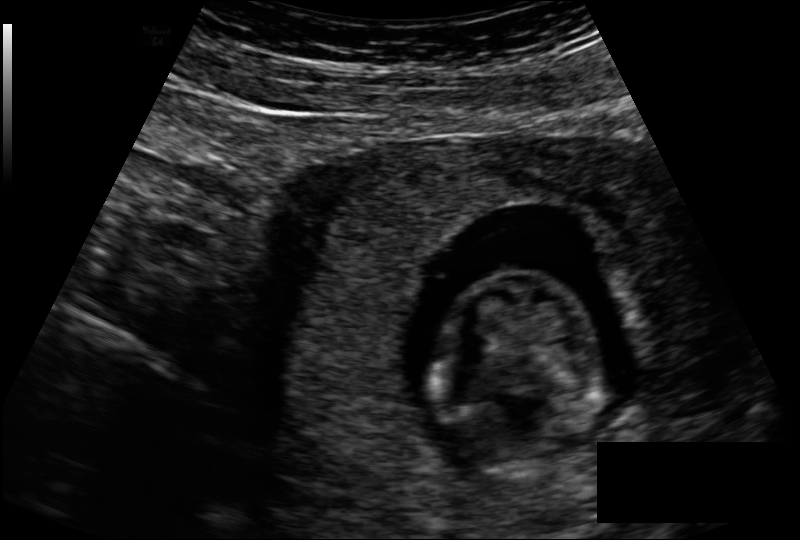
What is the fetal head circumference? Image width is 104.8 mm.

77.6 mm